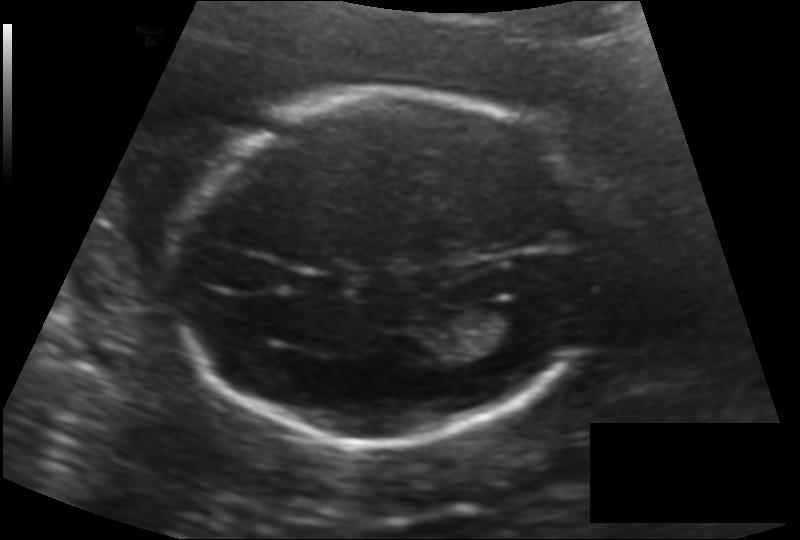
What is the fetal head circumference? Image width is 112.2 mm.

176.6 mm